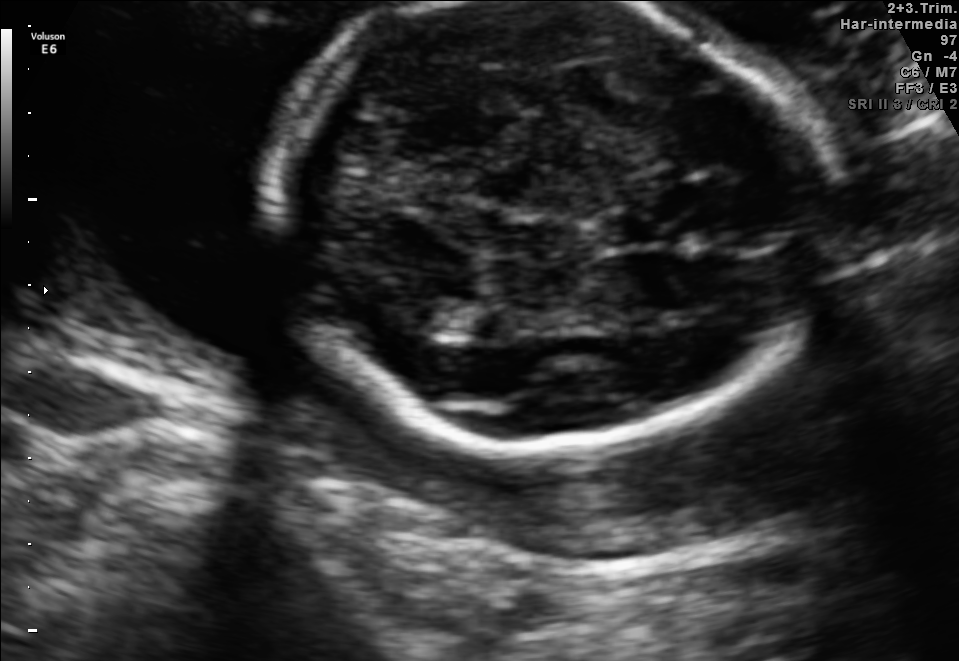
In this fetal brain, trans-thalamic plane, give the bounding box of the lateral ventricle.

[431,307,503,339]